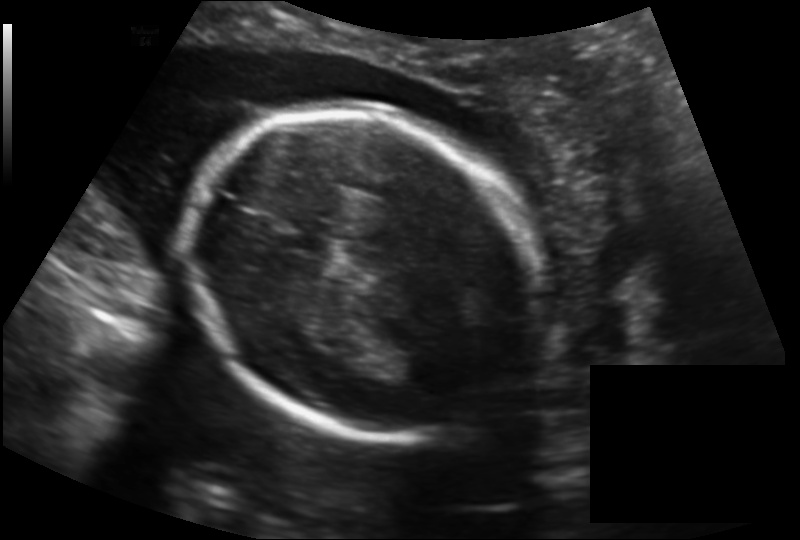
Fetal head ultrasound. Image width: 131.3 mm. Give [x1,y1,x2,y2] bounding boxes for each visible structure among: fetal head, CSP, LV.

Head: [189,106,537,440]